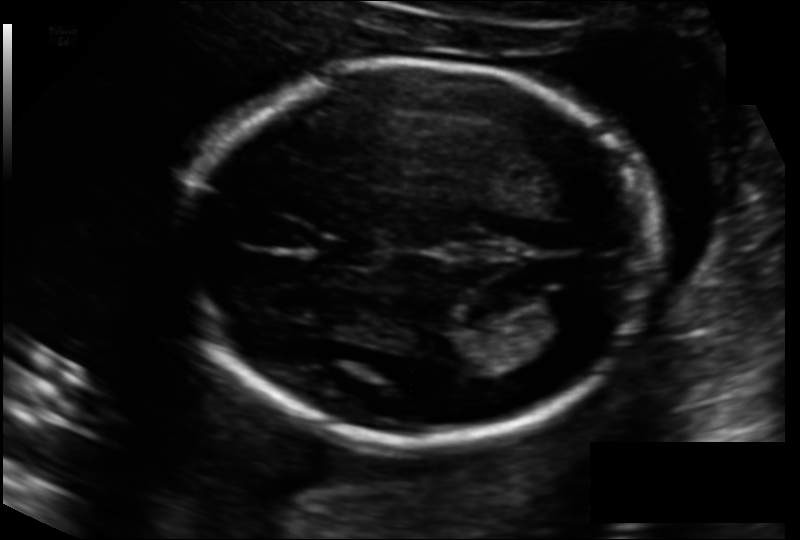
In this fetal head ultrasound, give the bounding box of the fetal head. Image width: 106.6 mm.

[180,61,657,444]